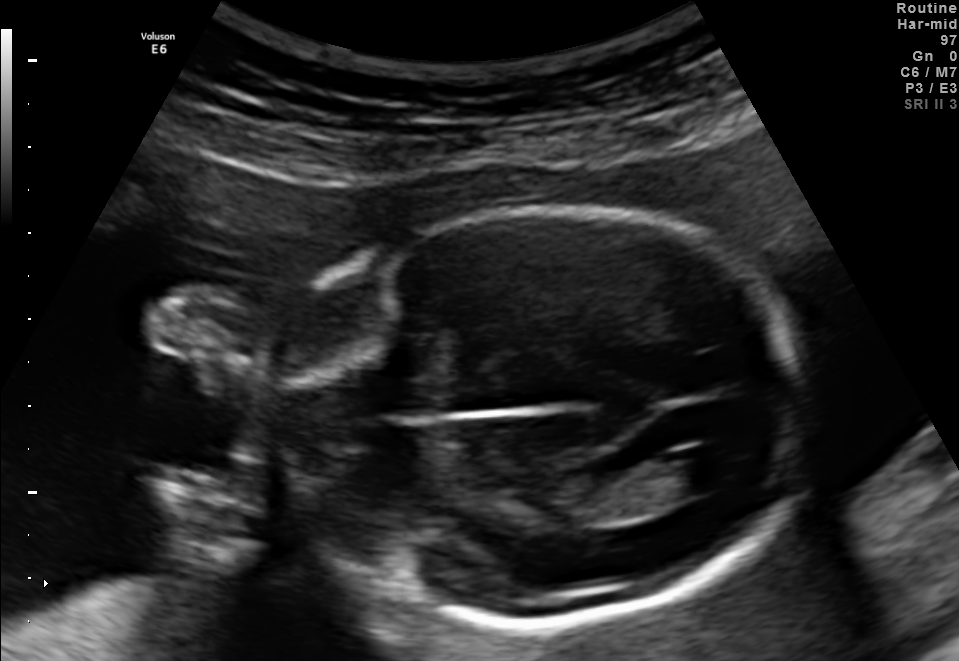
Fetal brain, trans-ventricular plane. Where is the fetal head?

Head bounding box: [270,201,821,630]